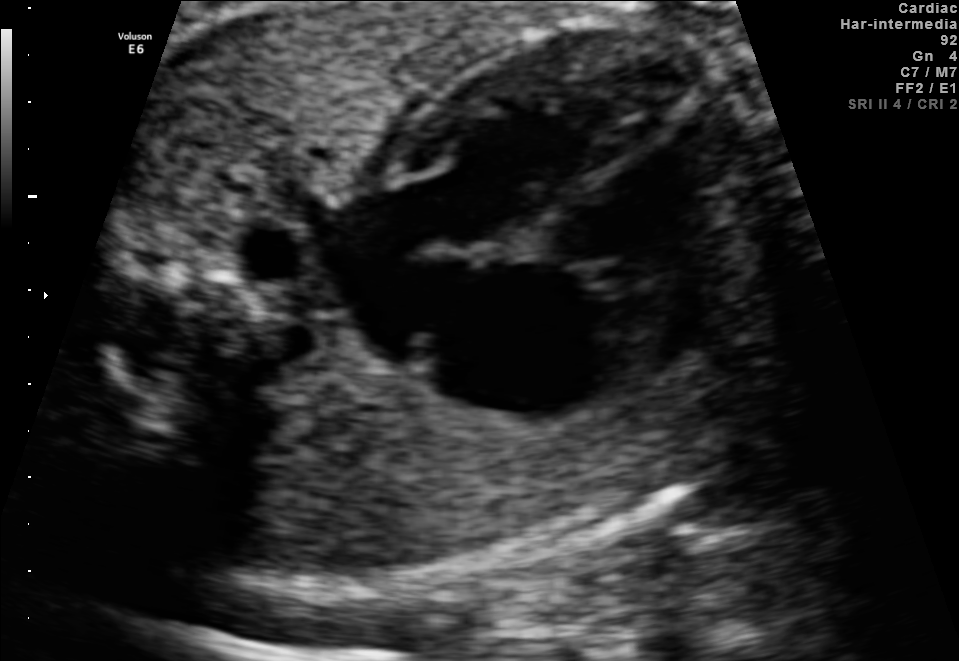
Classify this ultrasound image as one of these — fetal abdomen, fetal brain, fetal femur, fetal thorax, maternal cervix, or other. If it's fetal brain and one of the three standard brain planes (trans-thalamic, trans-cerebellum, trans-ventricular), name which.

Fetal thorax